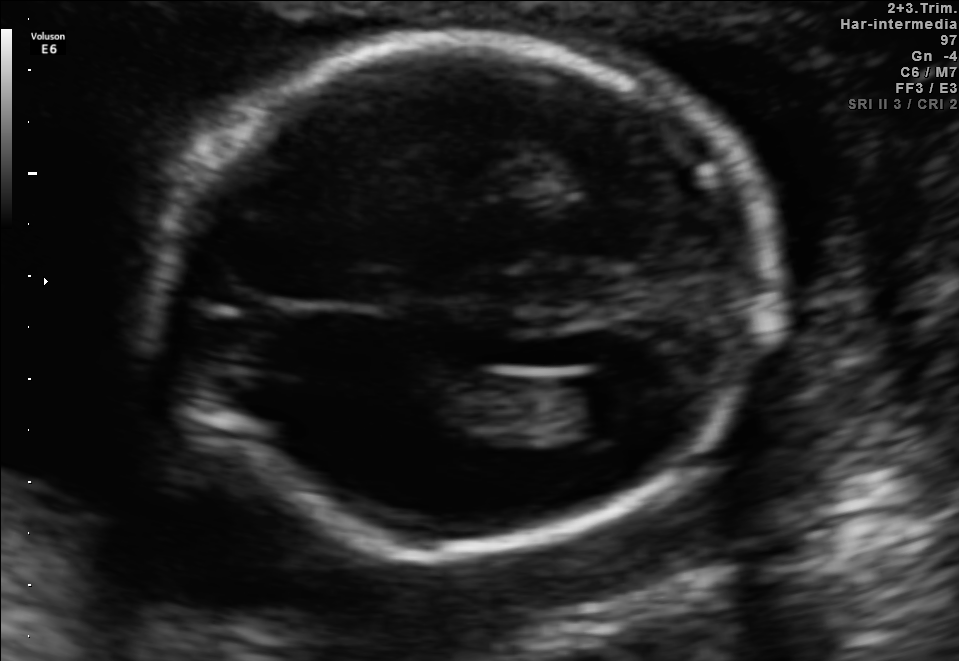
In this fetal brain, trans-ventricular plane, give the bounding box of the lateral ventricle.

[565,362,660,434]